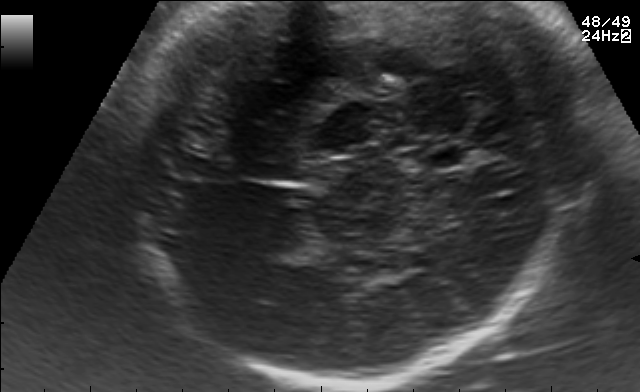
Fetal brain, trans-thalamic plane. Where is the cavum septum pellucidum?

CSP bounding box: [414,143,461,171]